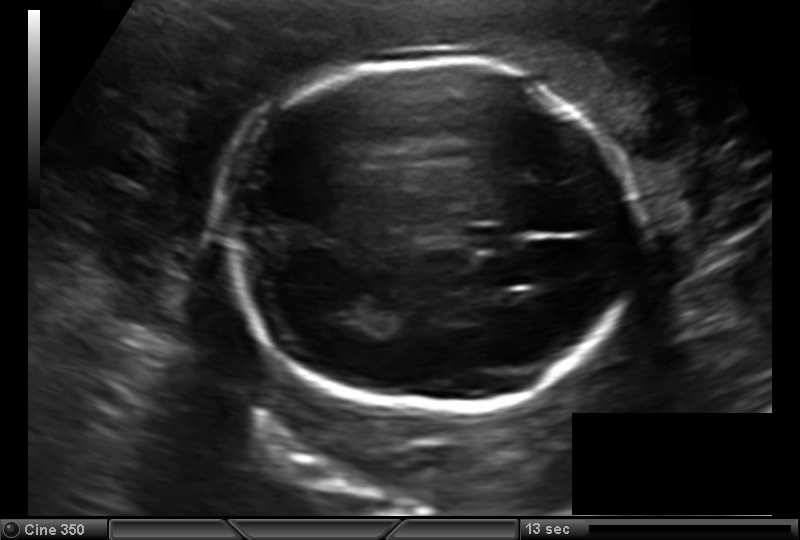
In this fetal head ultrasound, give the bounding box of the lateral ventricle. Image width: 125.6 mm.

[325,285,379,329]